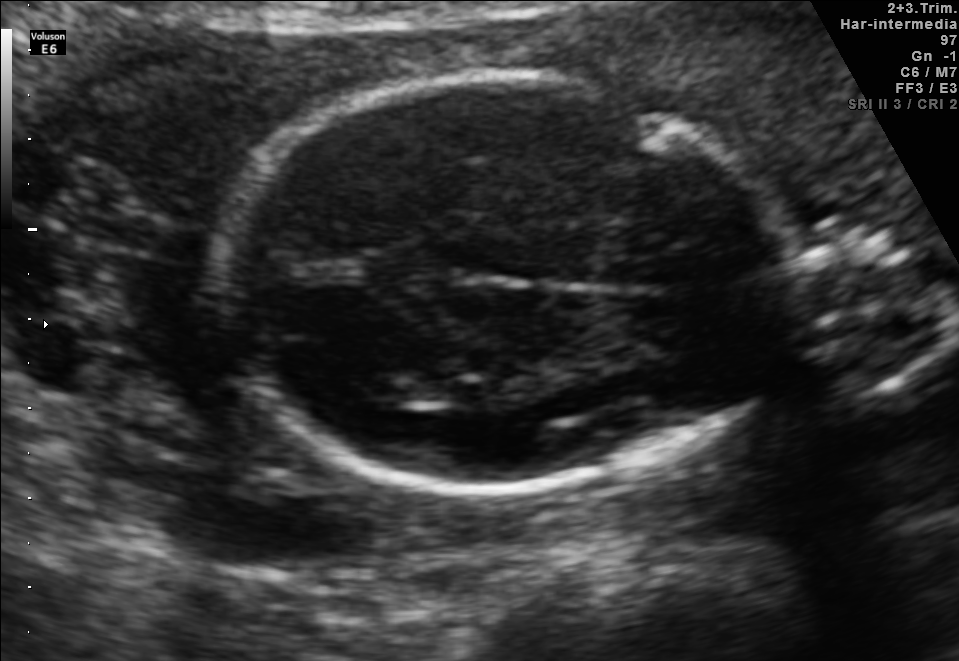
In this fetal brain, trans-thalamic plane, give the bounding box of the fetal head.

[217,74,788,491]